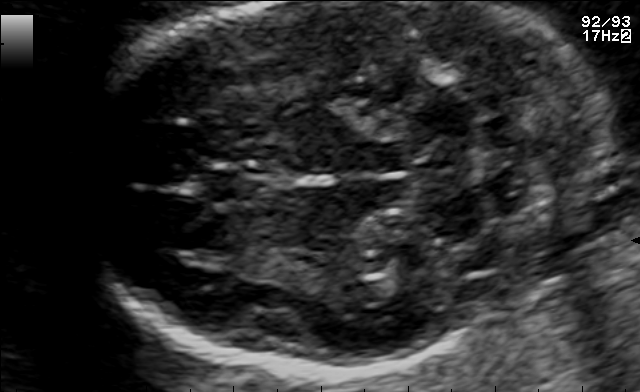
In this fetal brain, trans-cerebellum plane, give the bounding box of the fetal head.

[89,2,613,372]